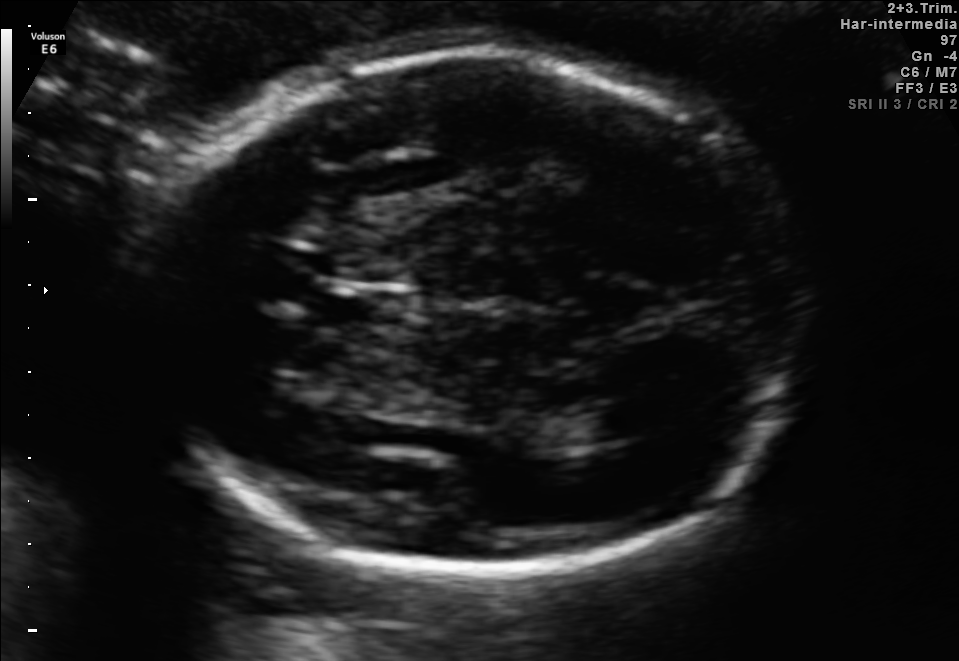
In this fetal brain, trans-thalamic plane, give the bounding box of the lateral ventricle.

[547,413,625,451]